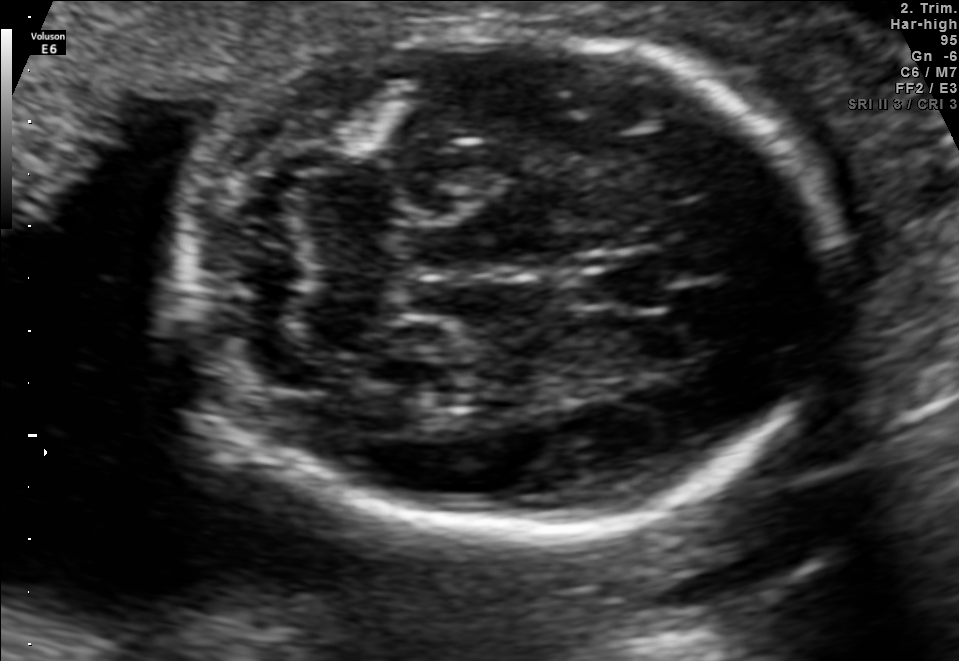
Classify this ultrasound image as one of these — fetal abdomen, fetal brain, fetal femur, fetal thorax, maternal cervix, or other. If it's fetal brain and one of the three standard brain planes (trans-thalamic, trans-cerebellum, trans-ventricular), name which.

Fetal brain (trans-cerebellum plane)